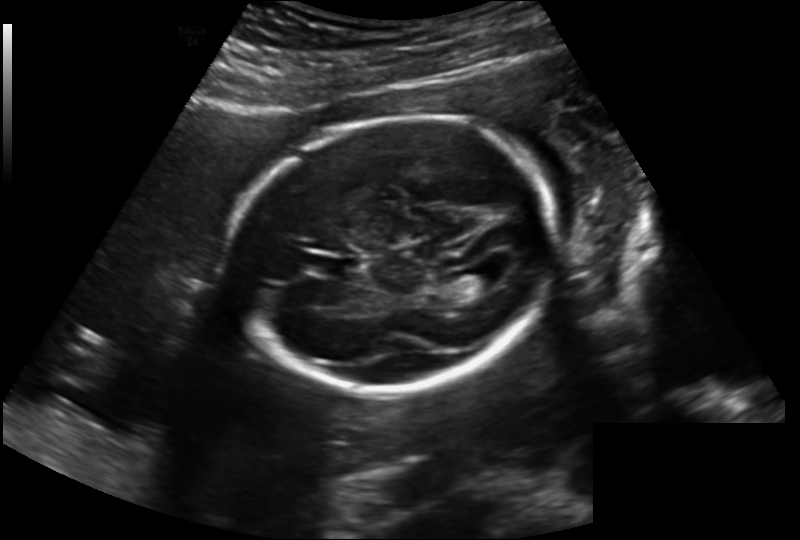
What is the fetal head circumference? Image width is 161.6 mm.

194.6 mm